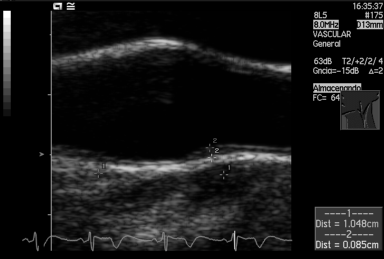
Identify the standard plane in this ultrasound image: fetal abdomen, fetal brain, fetal femur, fetal thorax, maternal cervix, or other. If it's fetal brain and one of the three standard brain planes (trans-thalamic, trans-cerebellum, trans-ventricular), name which.

Other